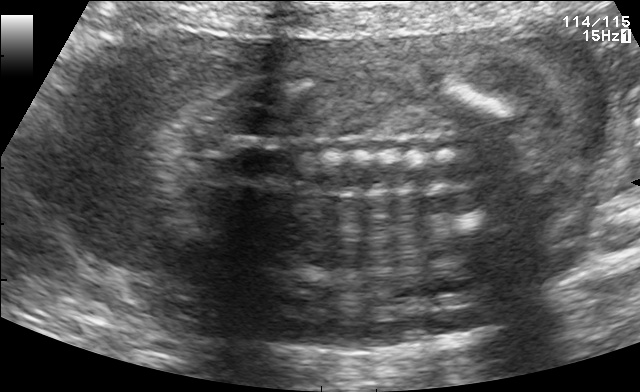
Classify this ultrasound image as one of these — fetal abdomen, fetal brain, fetal femur, fetal thorax, maternal cervix, or other. If it's fetal brain and one of the three standard brain planes (trans-thalamic, trans-cerebellum, trans-ventricular), name which.

Other